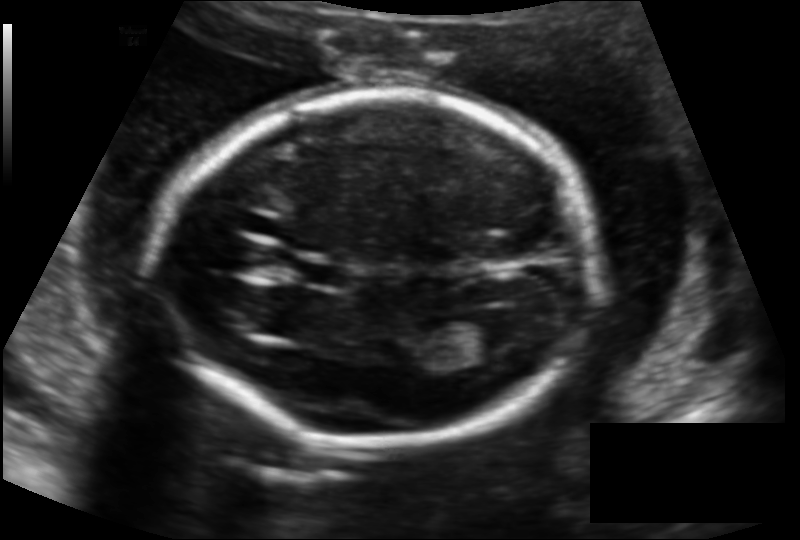
In this fetal head ultrasound, give the bounding box of the fetal head. Image width: 108.6 mm.

[160,91,595,444]